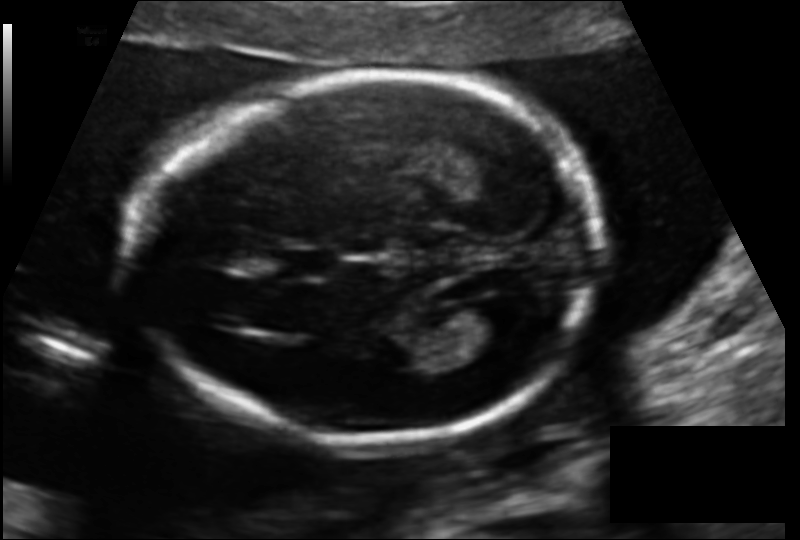
Fetal head ultrasound. Image width: 100.2 mm. Where is the fetal head?

Head bounding box: [138,76,597,441]